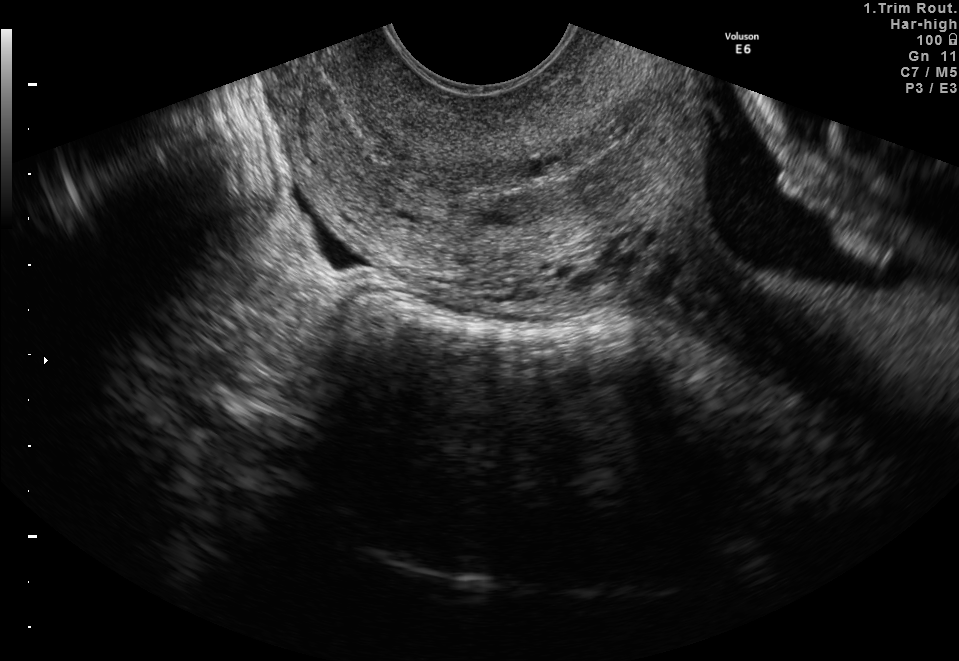
Classify this ultrasound image as one of these — fetal abdomen, fetal brain, fetal femur, fetal thorax, maternal cervix, or other. If it's fetal brain and one of the three standard brain planes (trans-thalamic, trans-cerebellum, trans-ventricular), name which.

Maternal cervix